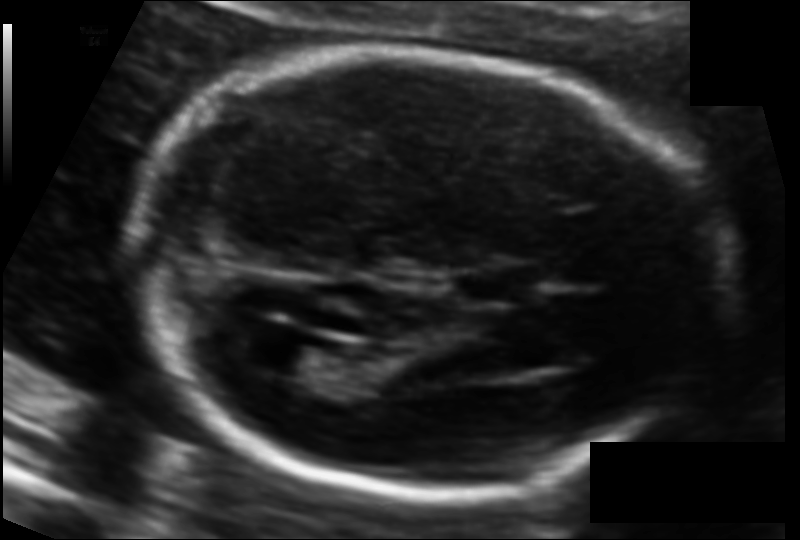
Fetal head ultrasound. Image width: 82.9 mm. Give [x1,y1,x2,y2] bounding boxes for each visible structure among: fetal head, CSP, LV.

Head: [131,53,704,500]
CSP: [468,267,539,304]
Lateral ventricle: [253,332,341,393]